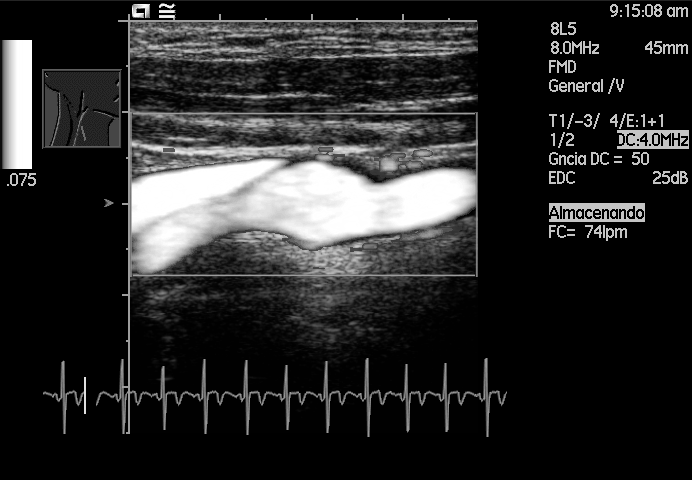
Which standard ultrasound plane is shown: fetal abdomen, fetal brain, fetal femur, fetal thorax, maternal cervix, or other? If it's fetal brain and one of the three standard brain planes (trans-thalamic, trans-cerebellum, trans-ventricular), name which.

Other